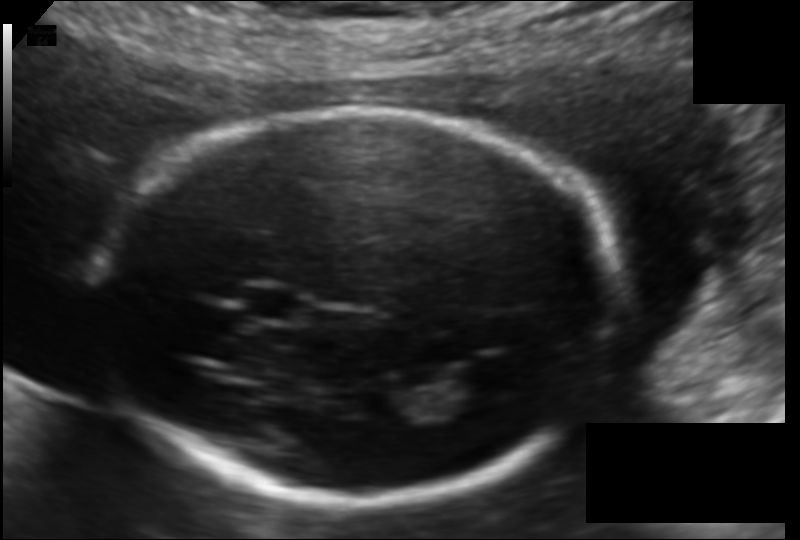
Measure the fetal head circumference shown in this ultrasound image. Image width: 96.1 mm.

Head circumference: 179.5 mm.